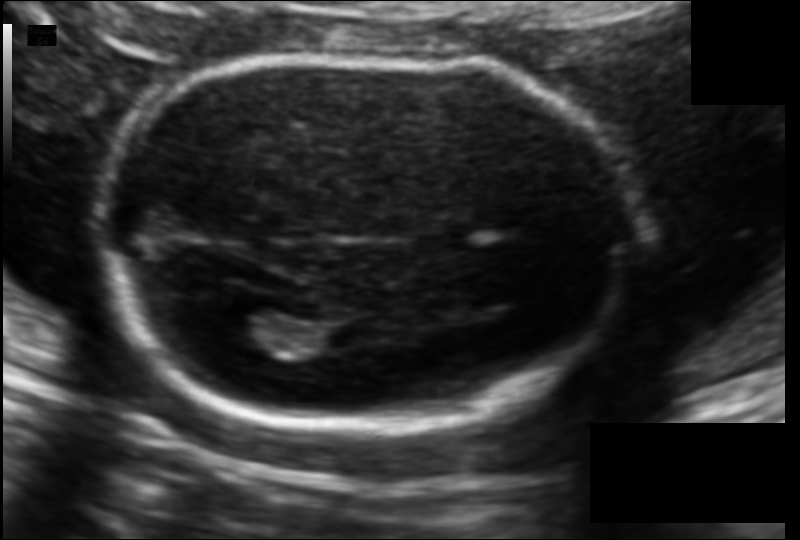
Measure the fetal head circumference shown in this ultrasound image. Image width: 90.5 mm.

Head circumference: 170.1 mm.